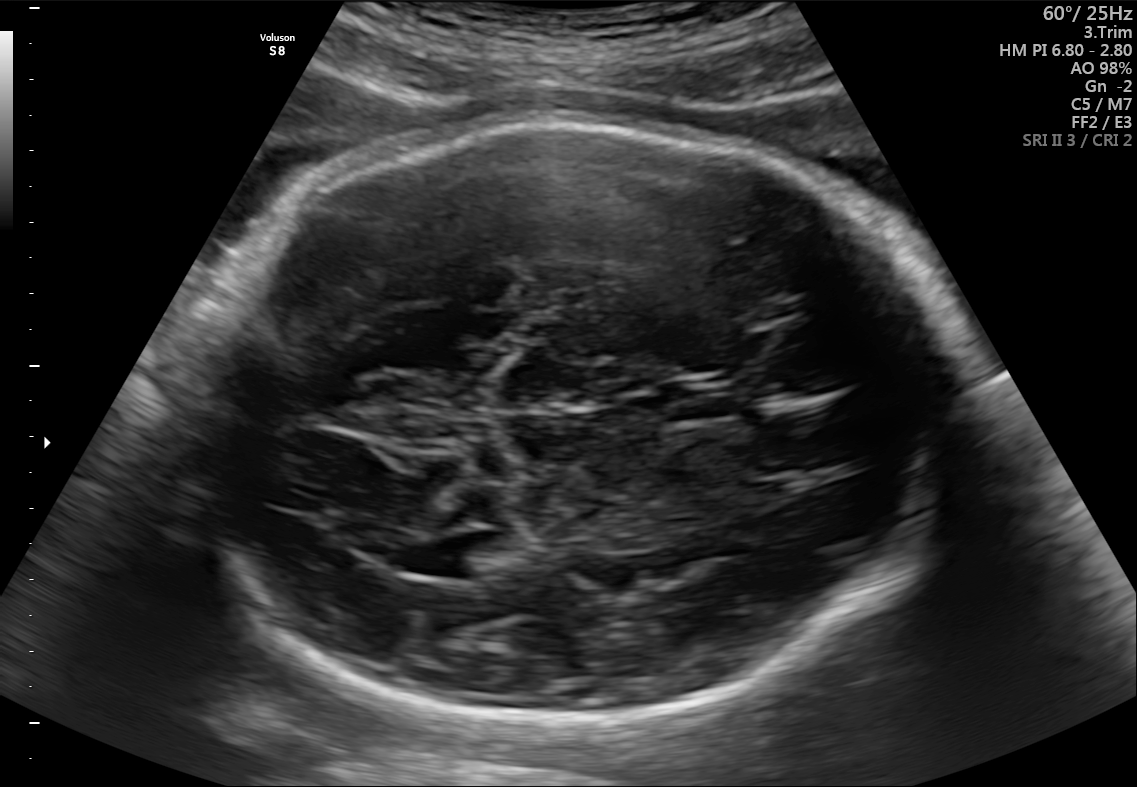
Fetal brain, trans-ventricular plane. Locate the fetal head and, if visible, the cavum septum pellucidum (CSP) and lateral ventricle (LV). Give bounding boxes as [x1,y1,x2,y2].

Head: [179,111,965,729]